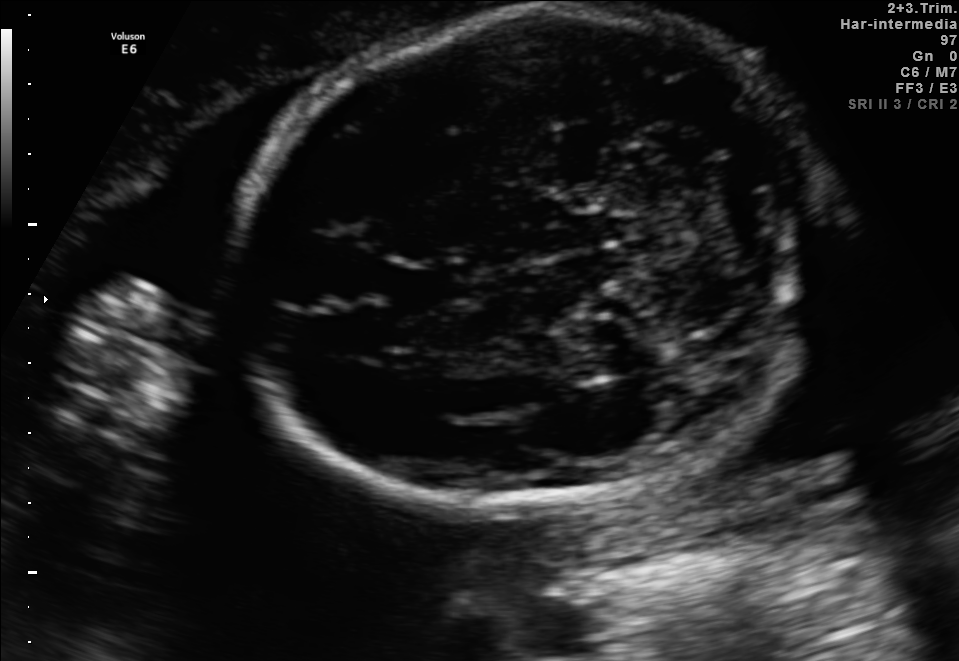
In this fetal brain, trans-cerebellum plane, give bounding boxes for the head outline, cavum septum pellucidum (CSP), and lateral ventricle (LV), where visible.

Head: [234,10,827,507]
CSP: [394,260,472,313]